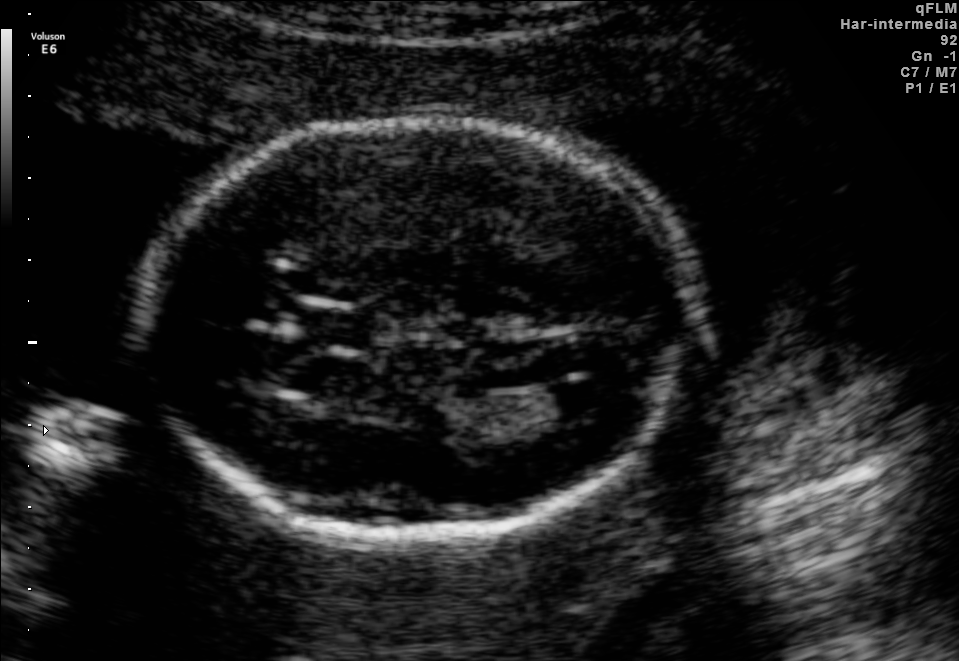
Fetal brain, trans-ventricular plane. Where is the cavum septum pellucidum?

CSP bounding box: [290,300,392,357]